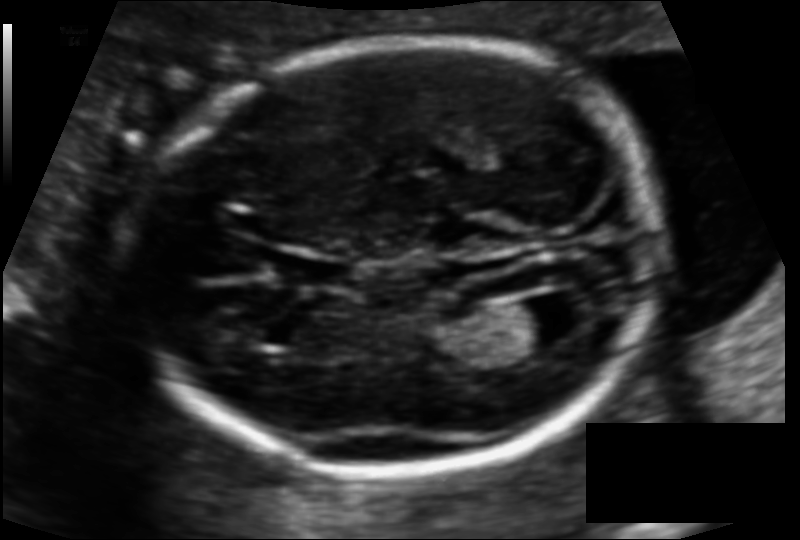
Fetal head ultrasound. Image width: 88.1 mm. Give [x1,y1,x2,y2] bounding boxes for each visible structure among: fetal head, CSP, LV.

Head: [138,40,662,471]
CSP: [284,253,353,292]
Lateral ventricle: [502,288,585,354]